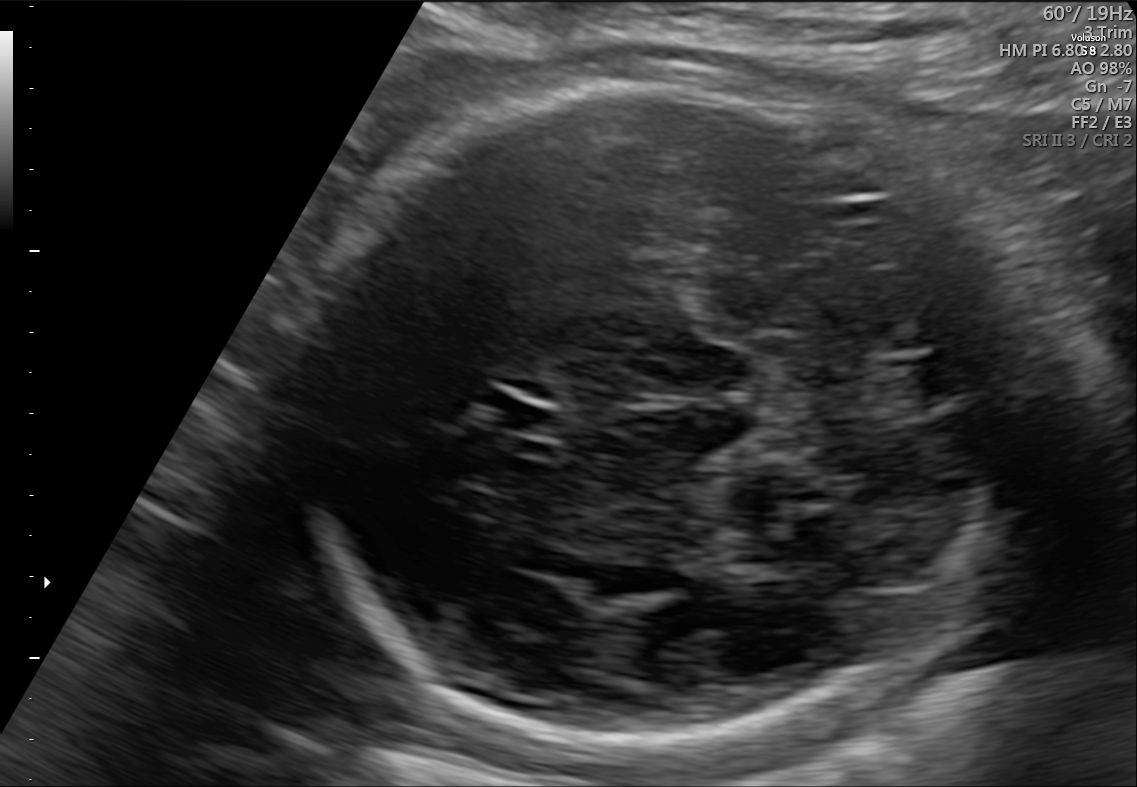
Fetal brain, trans-cerebellum plane. Locate the fetal head.

Head: [302,83,982,756]